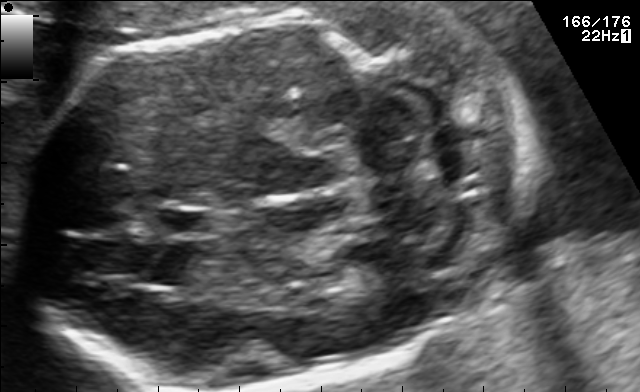
Fetal brain, trans-cerebellum plane. Give [x1,y1,x2,y2] bounding boxes for each visible structure among: fetal head, CSP, LV.

Head: [18,5,539,388]
CSP: [152,207,220,237]